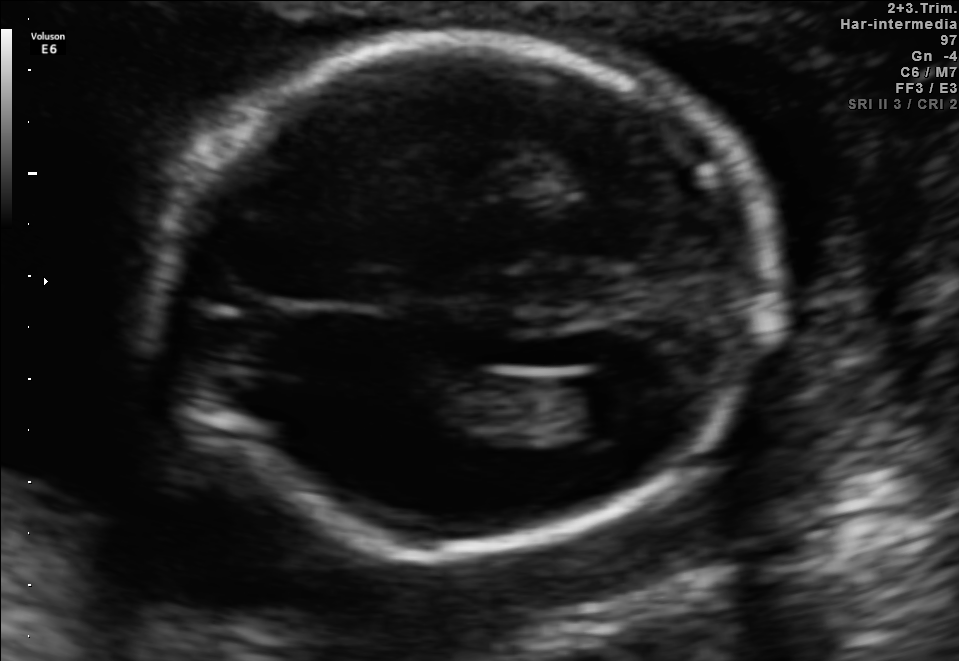
In this fetal brain, trans-ventricular plane, give bounding boxes for the head outline, cavum septum pellucidum (CSP), and lateral ventricle (LV), where visible.

Head: [125,30,790,561]
Lateral ventricle: [565,362,660,434]